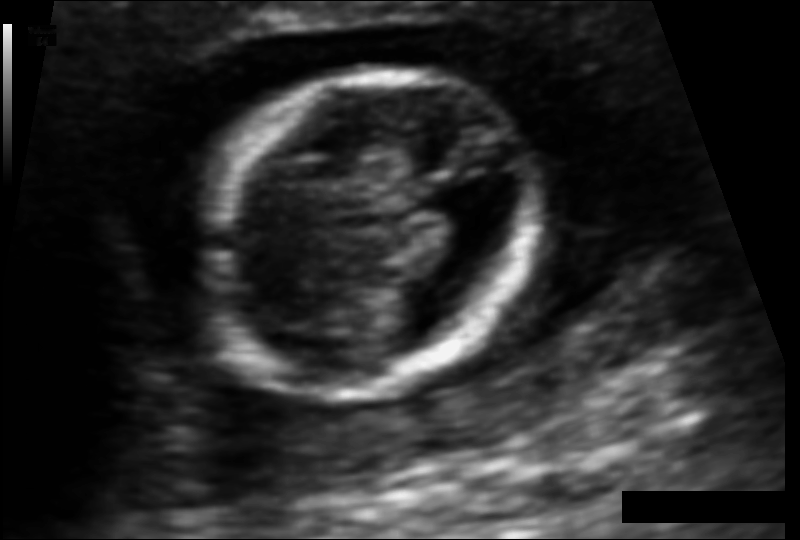
In this fetal head ultrasound, give the bounding box of the fetal head. Image width: 73.5 mm.

[184,68,538,394]